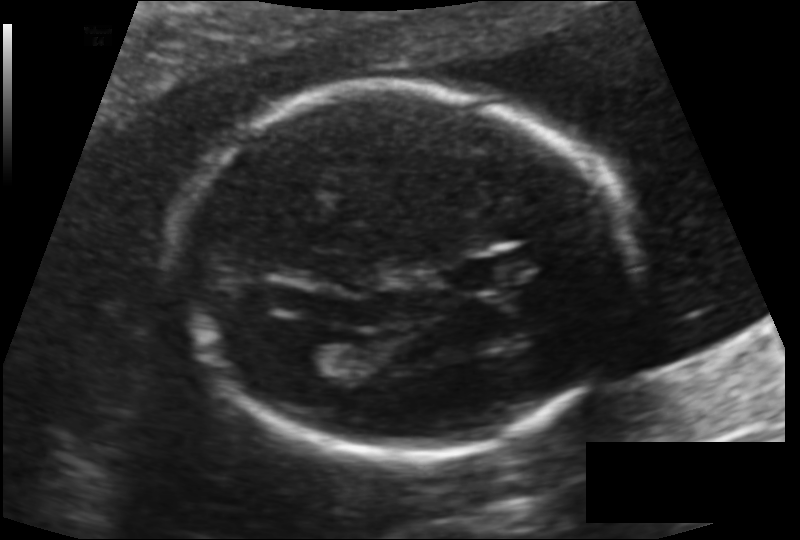
From this fetal ultrasound, estimate the head circumference (image width 104.6 mm).

Head circumference: 175.8 mm.